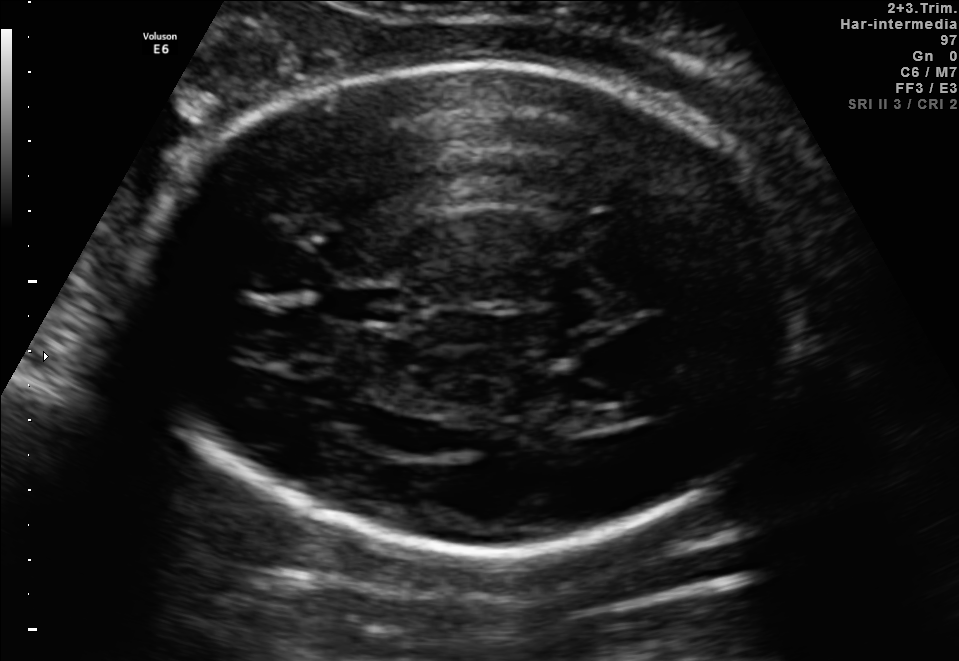
This is a 2D ultrasound frame. Does it show fetal abdomen, fetal brain, fetal femur, fetal thorax, maternal cervix, or other? If it's fetal brain and one of the three standard brain planes (trans-thalamic, trans-cerebellum, trans-ventricular), name which.

Fetal brain (trans-ventricular plane)